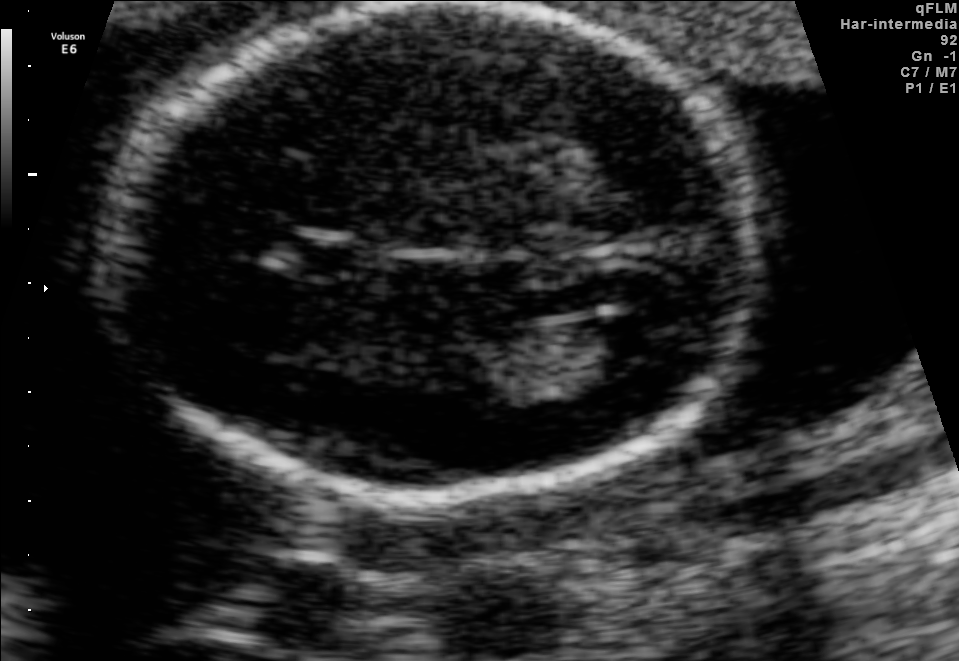
This is a 2D ultrasound frame. Does it show fetal abdomen, fetal brain, fetal femur, fetal thorax, maternal cervix, or other? If it's fetal brain and one of the three standard brain planes (trans-thalamic, trans-cerebellum, trans-ventricular), name which.

Fetal brain (trans-ventricular plane)